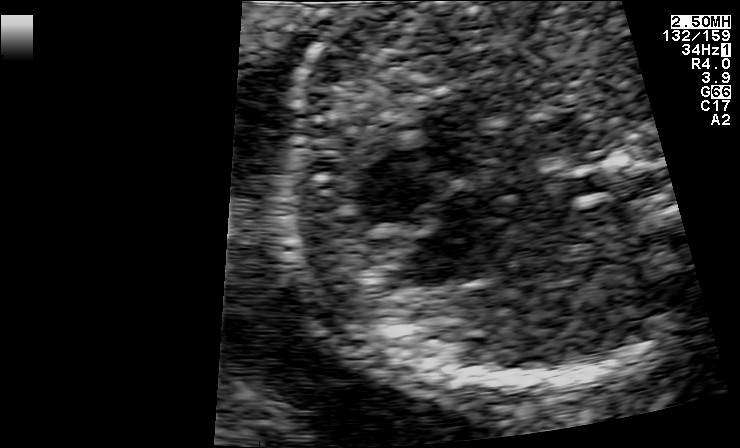
Which standard ultrasound plane is shown: fetal abdomen, fetal brain, fetal femur, fetal thorax, maternal cervix, or other? If it's fetal brain and one of the three standard brain planes (trans-thalamic, trans-cerebellum, trans-ventricular), name which.

Fetal thorax